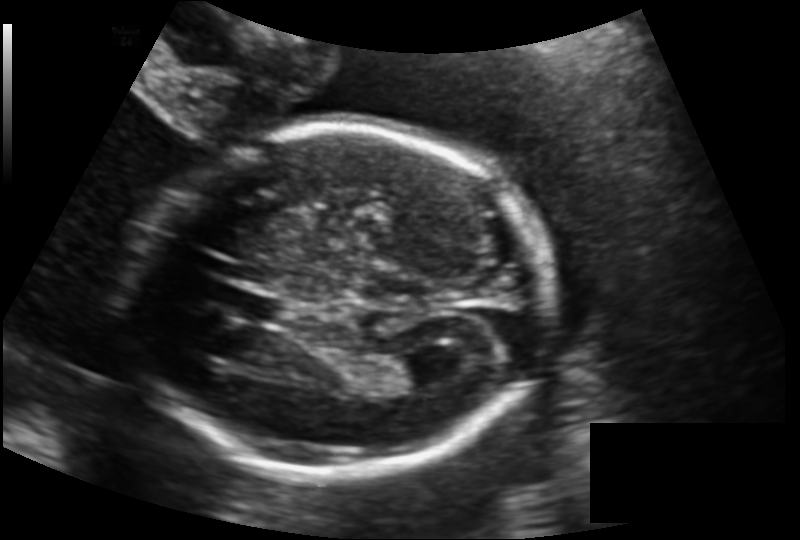
Fetal head ultrasound. Image width: 117.2 mm. Locate the fetal head.

Head: [134,125,547,474]